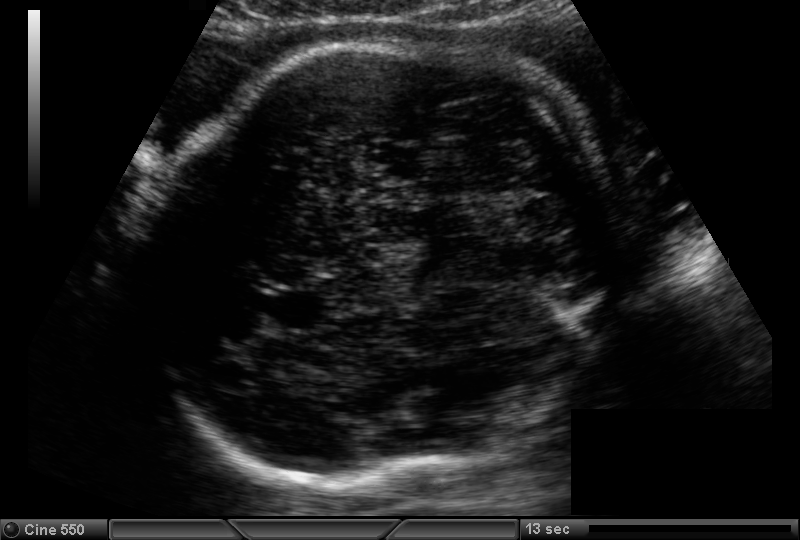
Measure the fetal head circumference shown in this ultrasound image. Image width: 144.1 mm.

Head circumference: 268.8 mm.